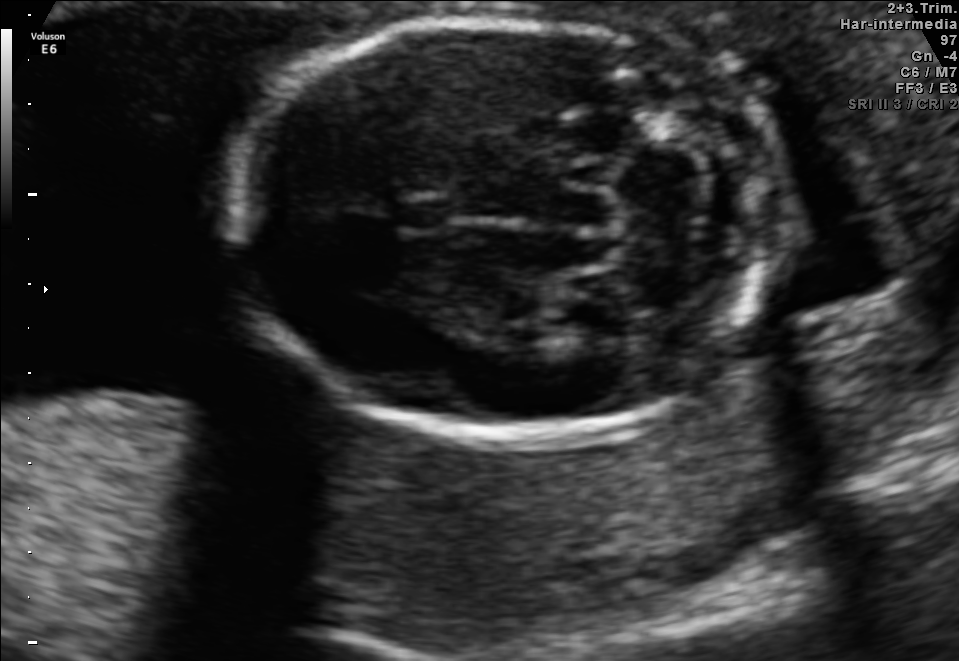
Fetal brain, trans-cerebellum plane. Locate the cavum septum pellucidum.

CSP: [392,194,455,236]